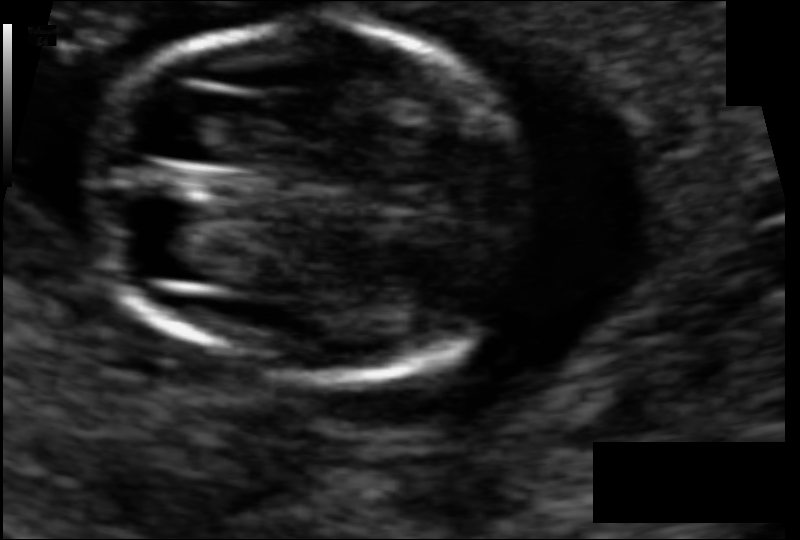
Fetal head ultrasound. Image width: 48.6 mm. Give [x1,y1,x2,y2] bounding boxes for each visible structure among: fetal head, CSP, LV.

Head: [93,21,542,383]